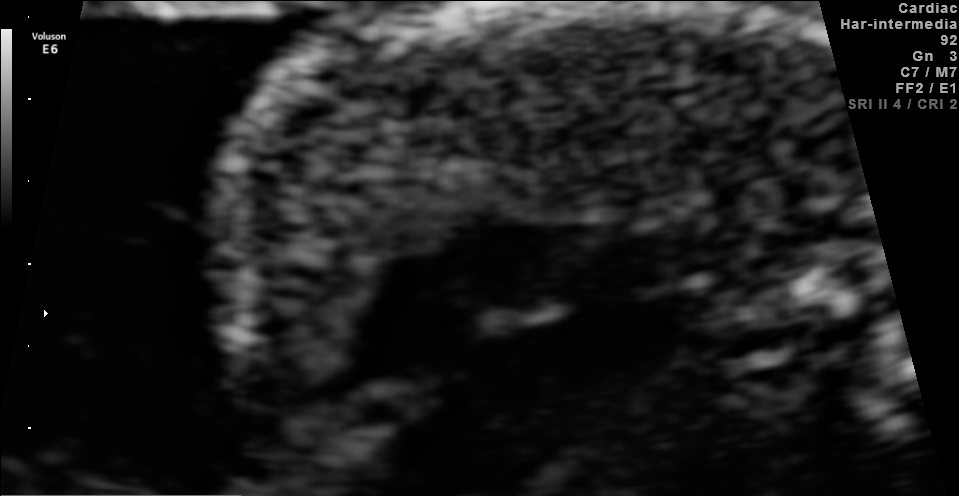
This is a 2D ultrasound frame. Does it show fetal abdomen, fetal brain, fetal femur, fetal thorax, maternal cervix, or other? If it's fetal brain and one of the three standard brain planes (trans-thalamic, trans-cerebellum, trans-ventricular), name which.

Fetal thorax